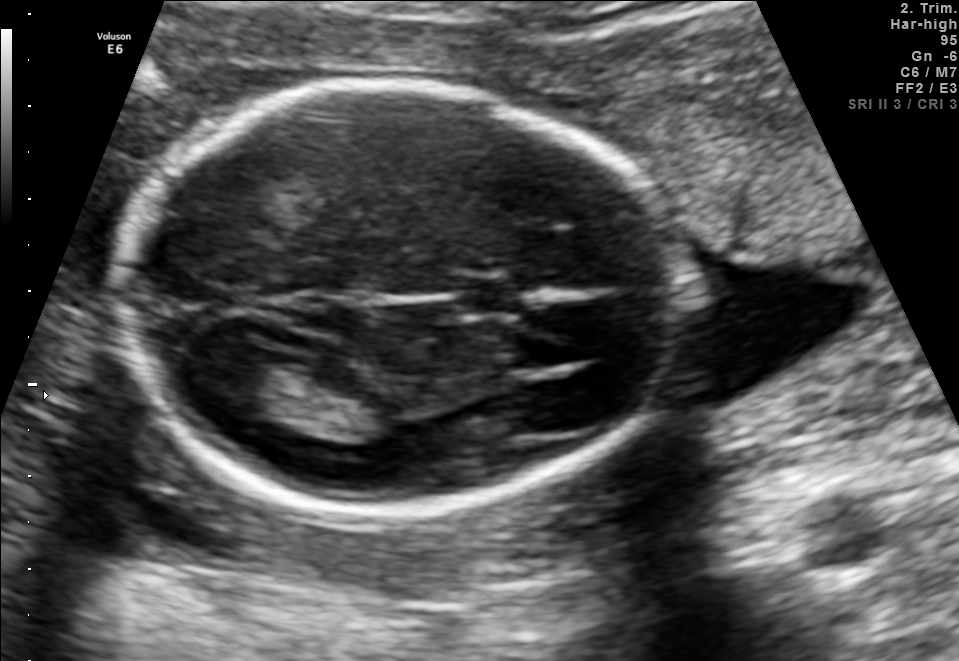
Fetal brain, trans-thalamic plane. Give [x1,y1,x2,y2] bounding boxes for each visible structure among: fetal head, CSP, LV.

Head: [117,87,684,514]
CSP: [453,278,522,313]
Lateral ventricle: [208,363,308,416]